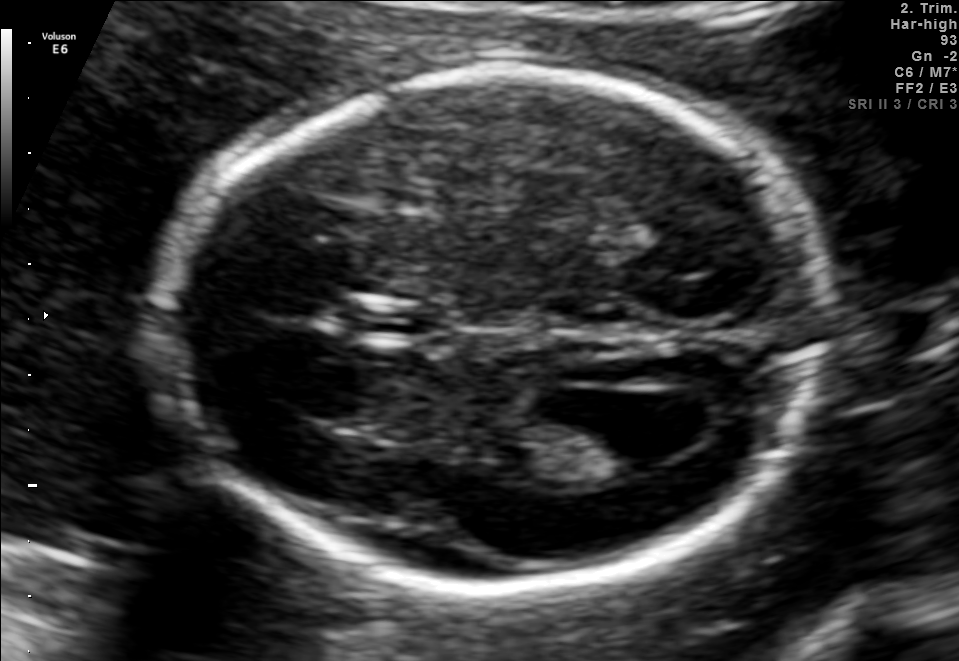
Fetal brain, trans-ventricular plane. Locate the fetal head and, if visible, the cavum septum pellucidum (CSP) and lateral ventricle (LV). Give bounding boxes as [x1,y1,x2,y2].

Head: [162,62,845,599]
CSP: [333,291,462,358]
Lateral ventricle: [563,383,697,487]